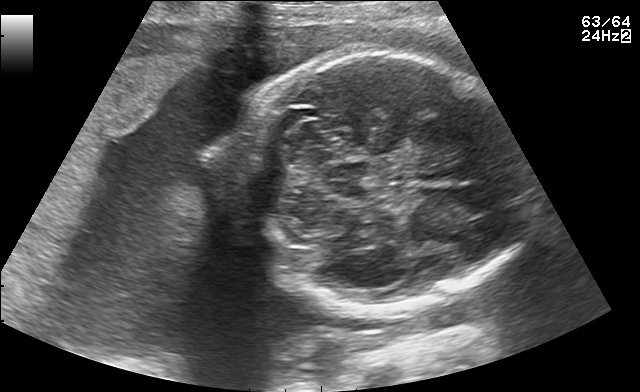
Fetal brain, trans-cerebellum plane. Locate the fetal head and, if visible, the cavum septum pellucidum (CSP) and lateral ventricle (LV). Give bounding boxes as [x1,y1,x2,y2].

Head: [234,54,521,313]